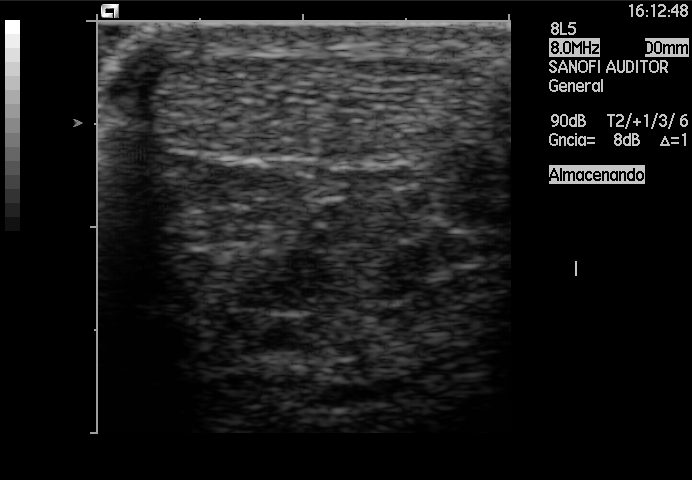
Classify this ultrasound image as one of these — fetal abdomen, fetal brain, fetal femur, fetal thorax, maternal cervix, or other. If it's fetal brain and one of the three standard brain planes (trans-thalamic, trans-cerebellum, trans-ventricular), name which.

Other